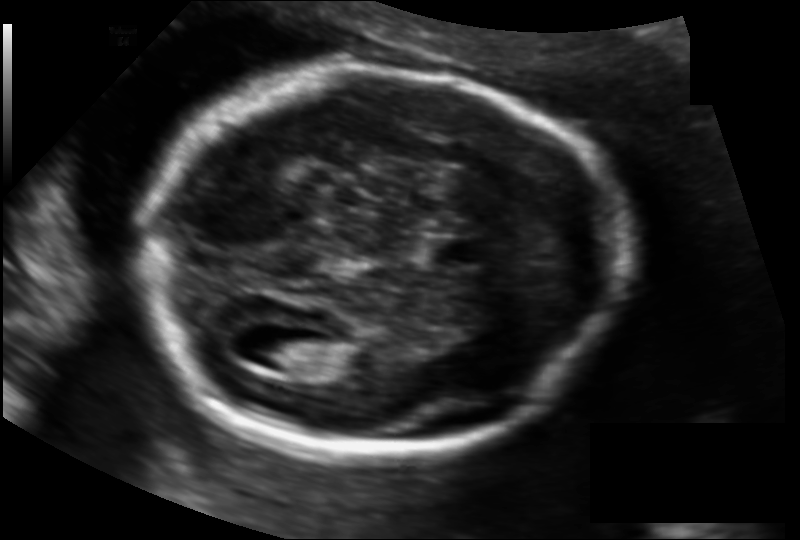
Fetal head ultrasound. Image width: 102.3 mm. Locate the cavum septum pellucidum.

CSP: [429,236,482,268]